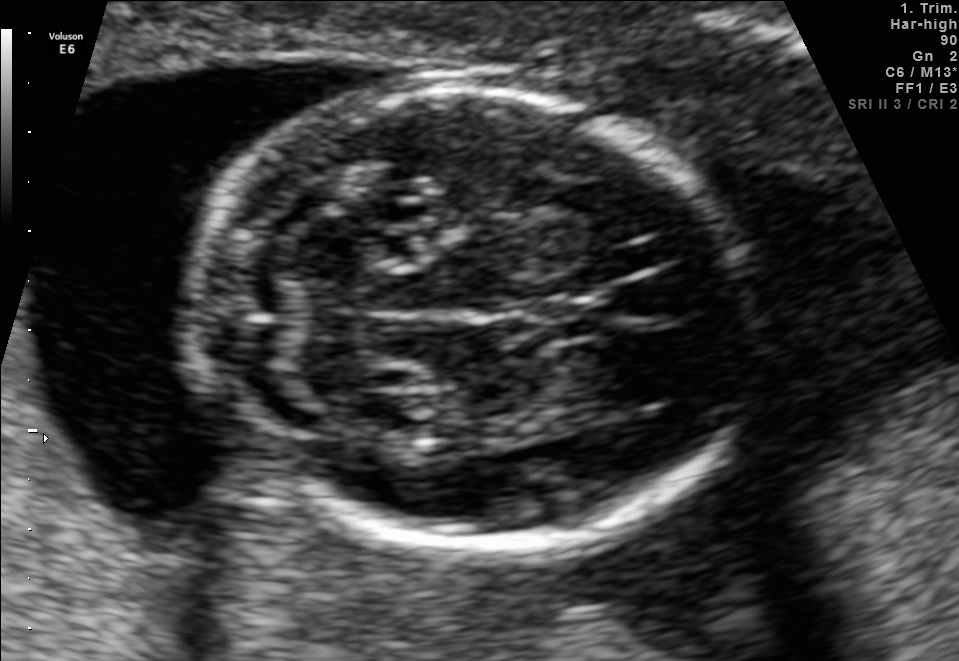
In this fetal brain, trans-cerebellum plane, give the bounding box of the fetal head.

[187,90,758,549]